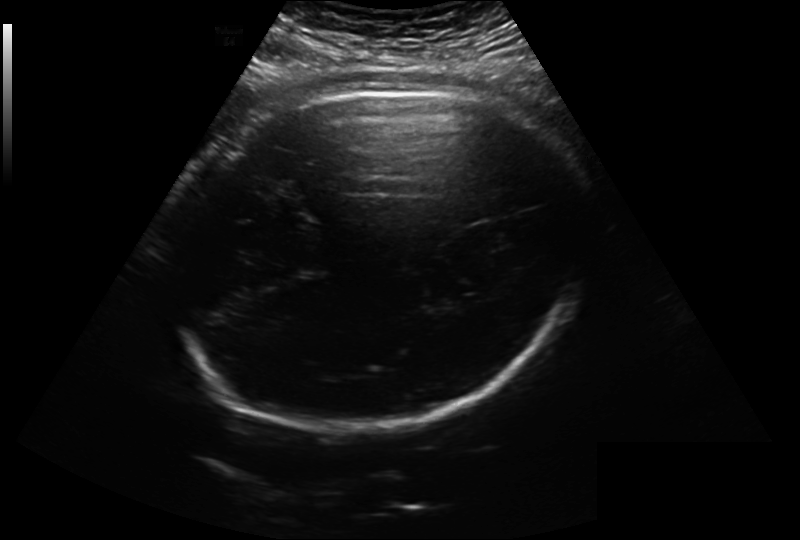
Measure the fetal head circumference shown in this ultrasound image. Image width: 223.6 mm.

Head circumference: 346.4 mm.